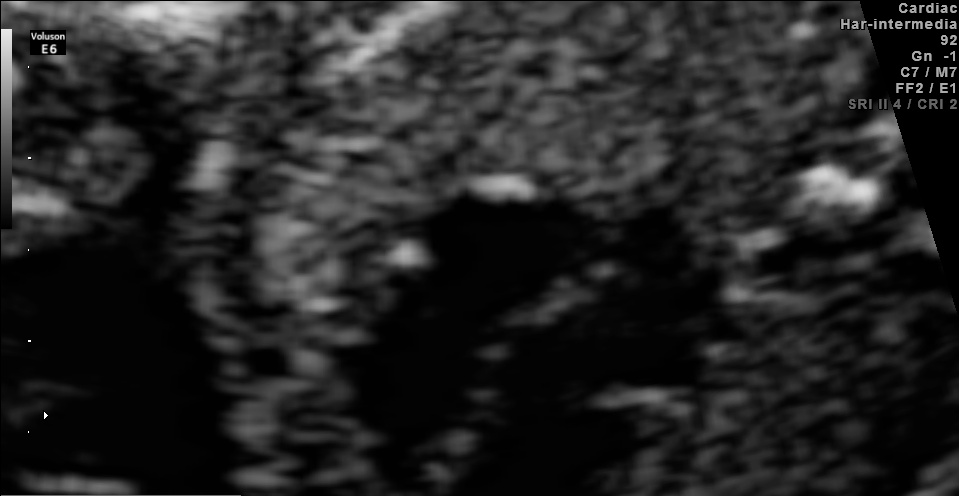
Identify the standard plane in this ultrasound image: fetal abdomen, fetal brain, fetal femur, fetal thorax, maternal cervix, or other. If it's fetal brain and one of the three standard brain planes (trans-thalamic, trans-cerebellum, trans-ventricular), name which.

Fetal thorax